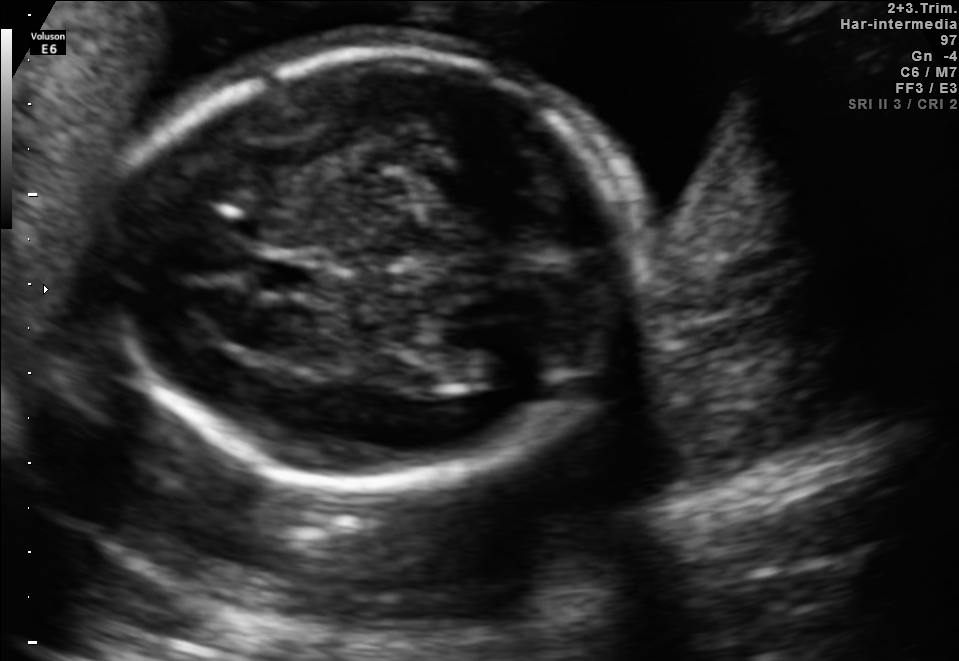
In this fetal brain, trans-thalamic plane, give the bounding box of the cavum septum pellucidum.

[255,260,323,294]